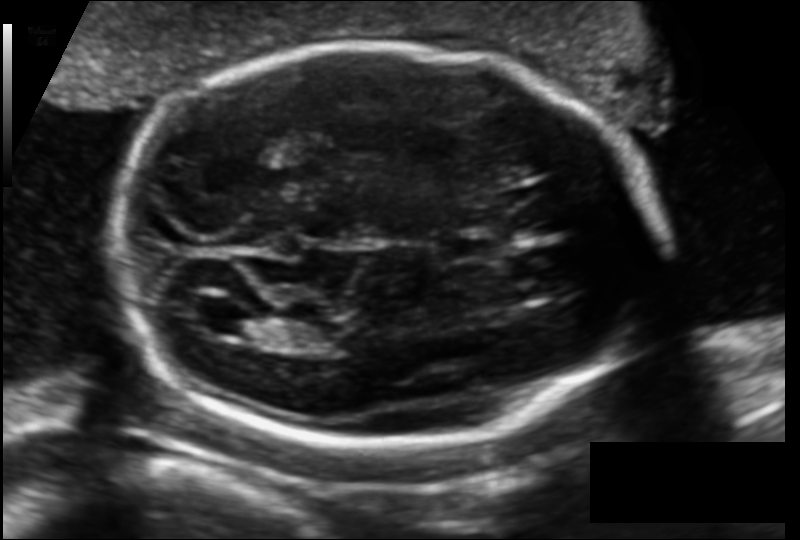
Fetal head ultrasound. Image width: 103.4 mm. Where is the cavum septum pellucidum?

CSP bounding box: [437,228,507,266]